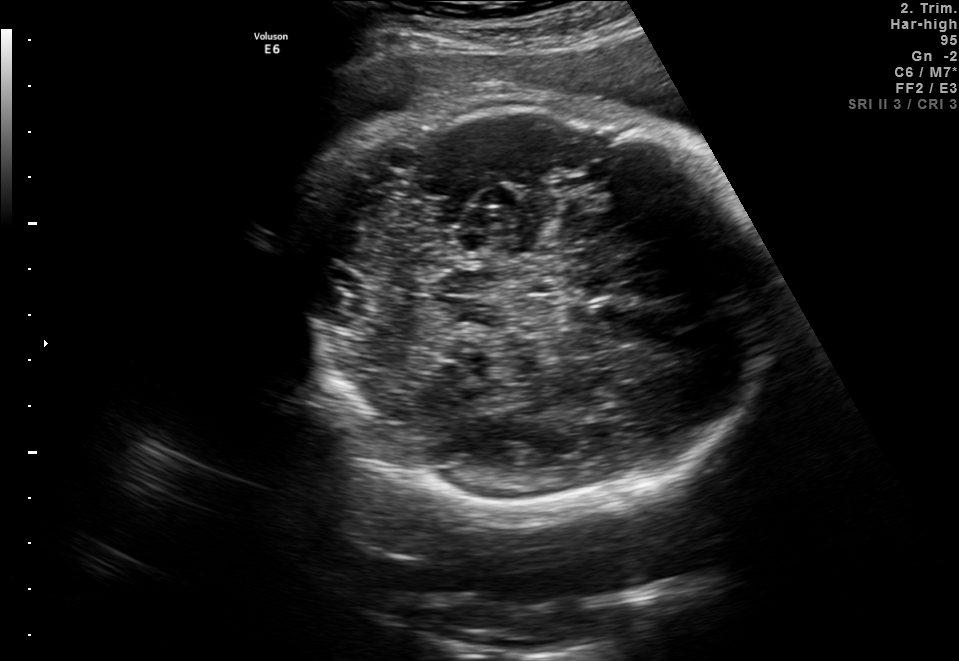
Fetal brain, trans-thalamic plane. Locate the fetal head.

Head: [300,100,771,517]